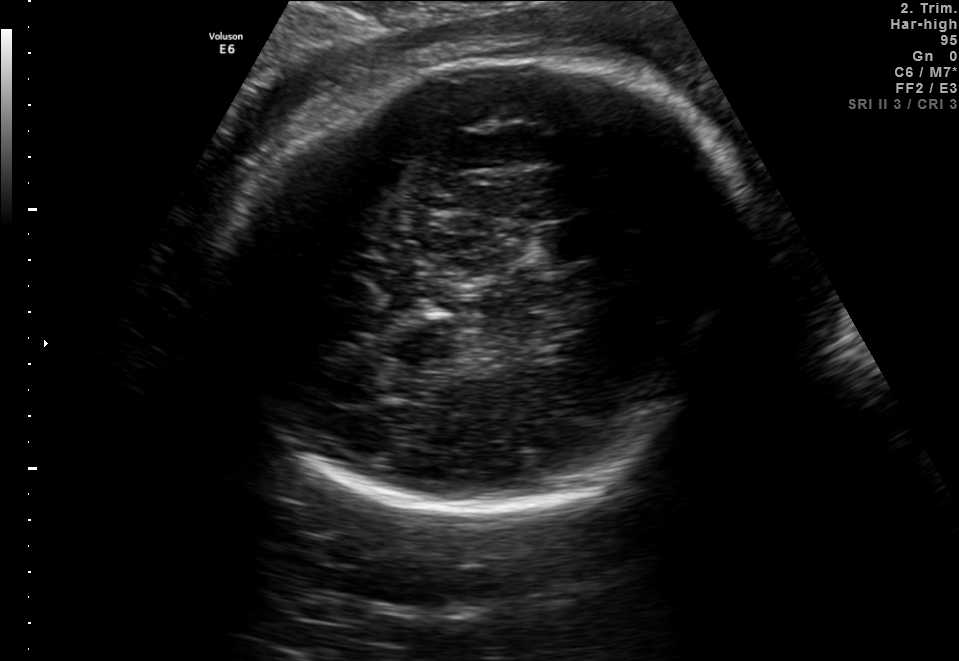
Fetal brain, trans-thalamic plane. Where is the cavum septum pellucidum?

CSP bounding box: [536,214,603,268]